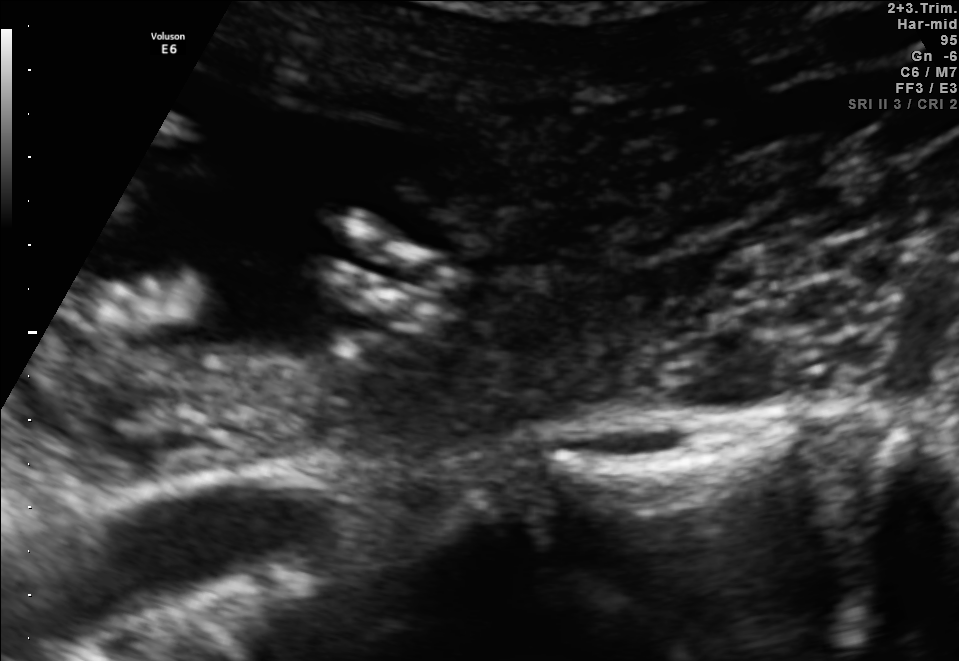
This is a 2D ultrasound frame. Does it show fetal abdomen, fetal brain, fetal femur, fetal thorax, maternal cervix, or other? If it's fetal brain and one of the three standard brain planes (trans-thalamic, trans-cerebellum, trans-ventricular), name which.

Other